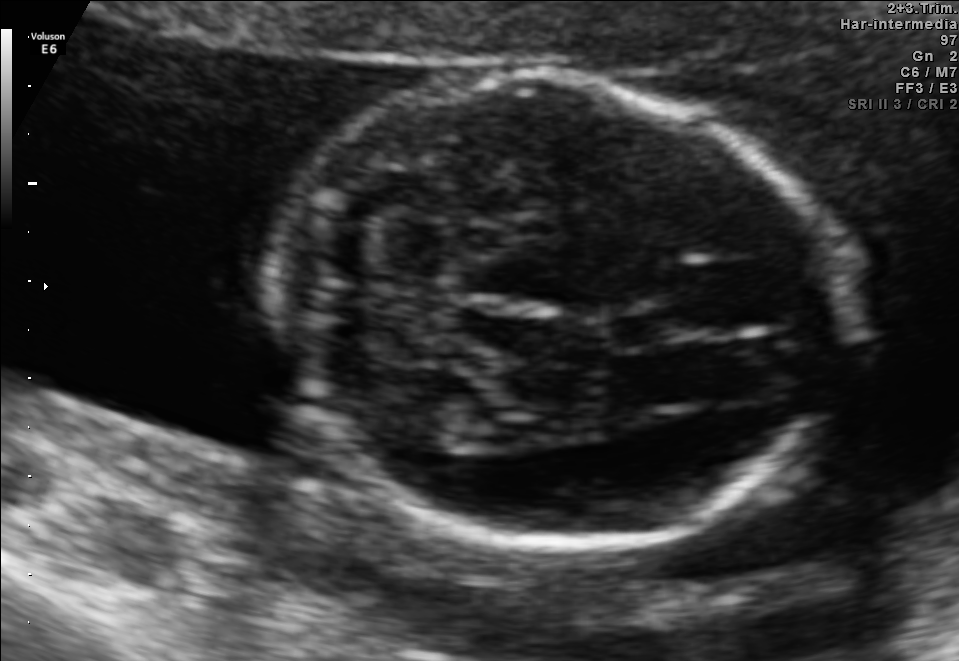
Fetal brain, trans-cerebellum plane. Where is the fetal head?

Head bounding box: [267,78,842,543]